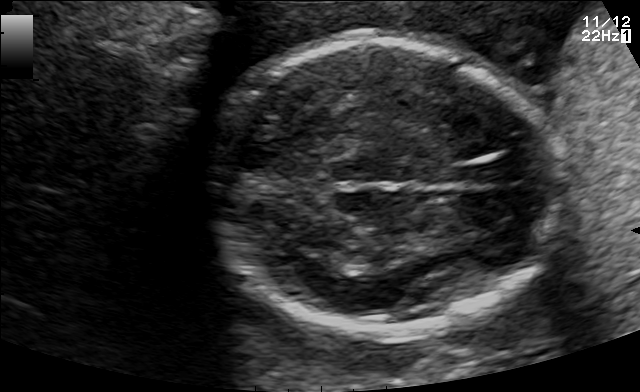
In this fetal brain, trans-thalamic plane, give the bounding box of the fetal head.

[212,38,568,337]